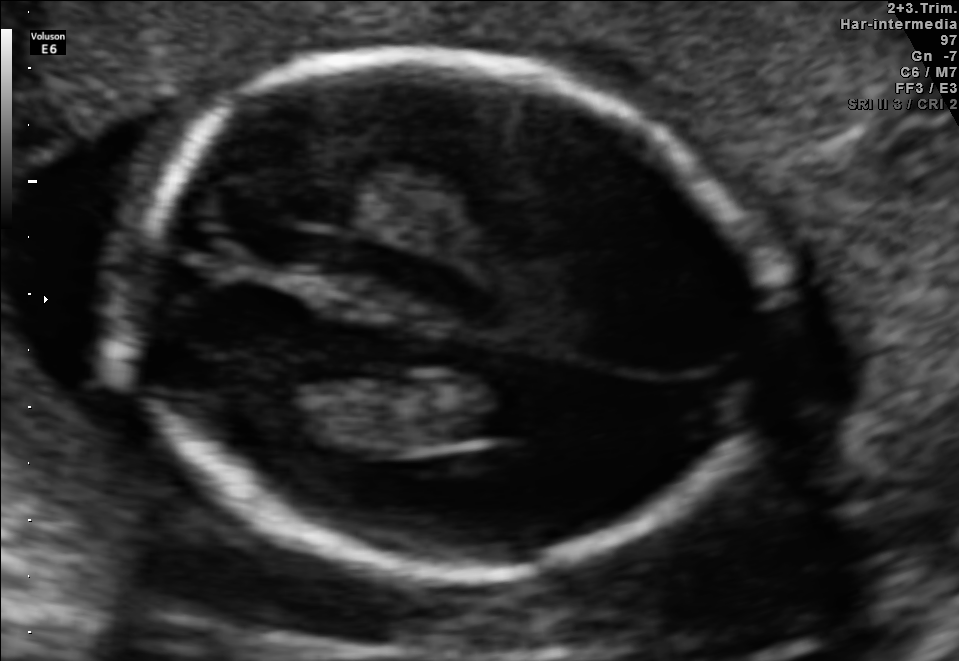
Fetal brain, trans-ventricular plane. Where is the fetal head?

Head bounding box: [91,42,796,591]